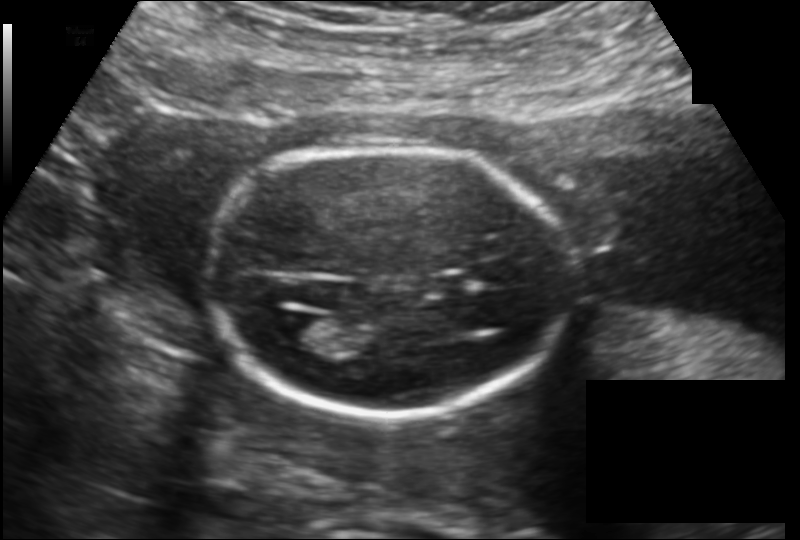
In this fetal head ultrasound, give the bounding box of the lateral ventricle. Image width: 119.1 mm.

[272,310,326,347]